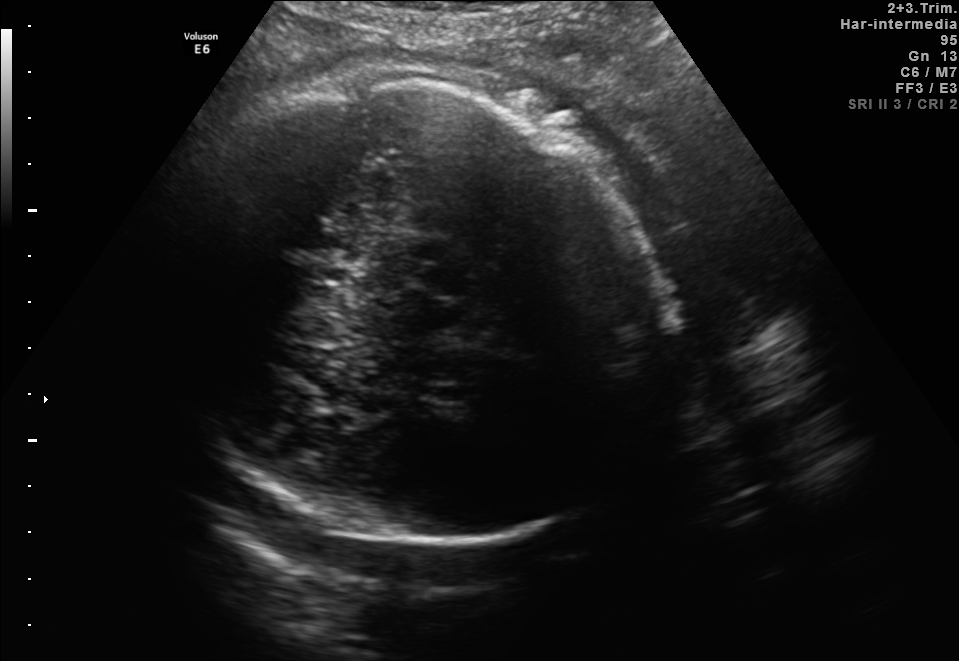
In this fetal brain, trans-thalamic plane, give the bounding box of the fetal head.

[140,83,677,542]